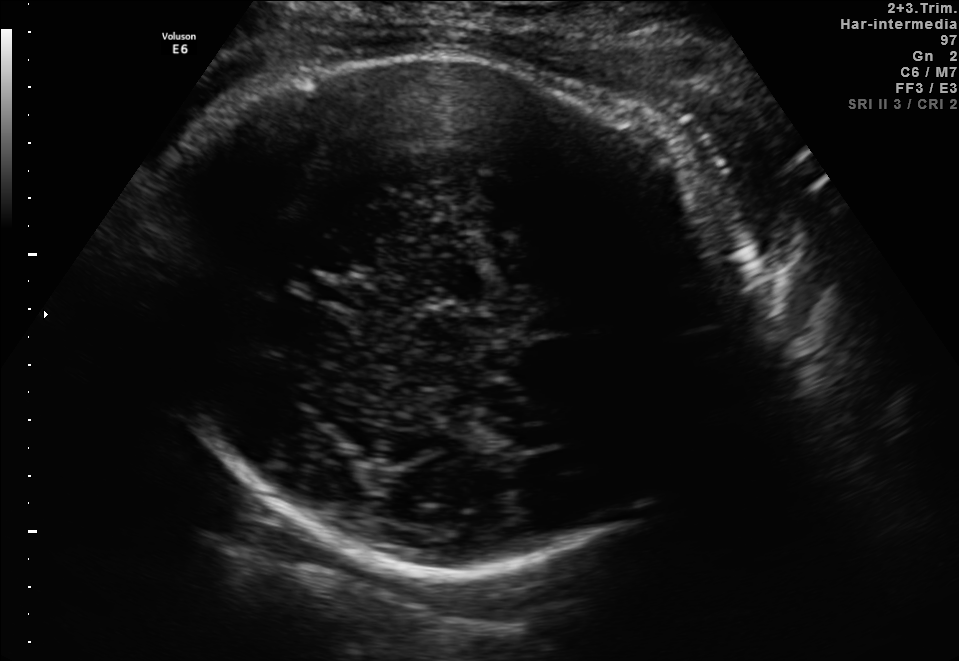
Fetal brain, trans-thalamic plane. Give [x1,y1,x2,y2] bounding boxes for each visible structure among: fetal head, CSP, LV.

Head: [145,59,734,570]